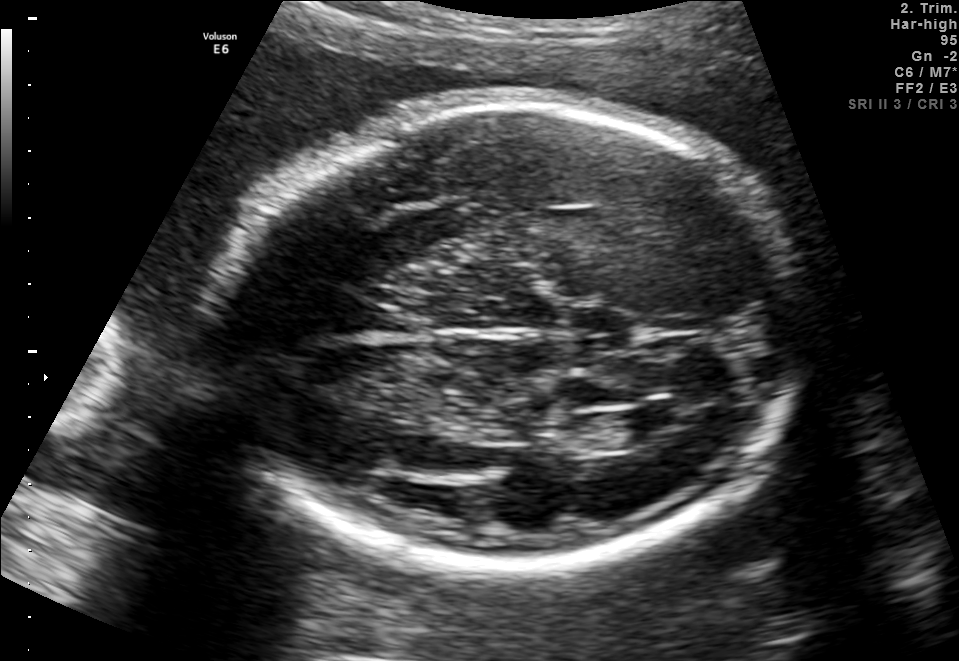
Fetal brain, trans-ventricular plane. Locate the fetal head.

Head: [203,100,820,573]